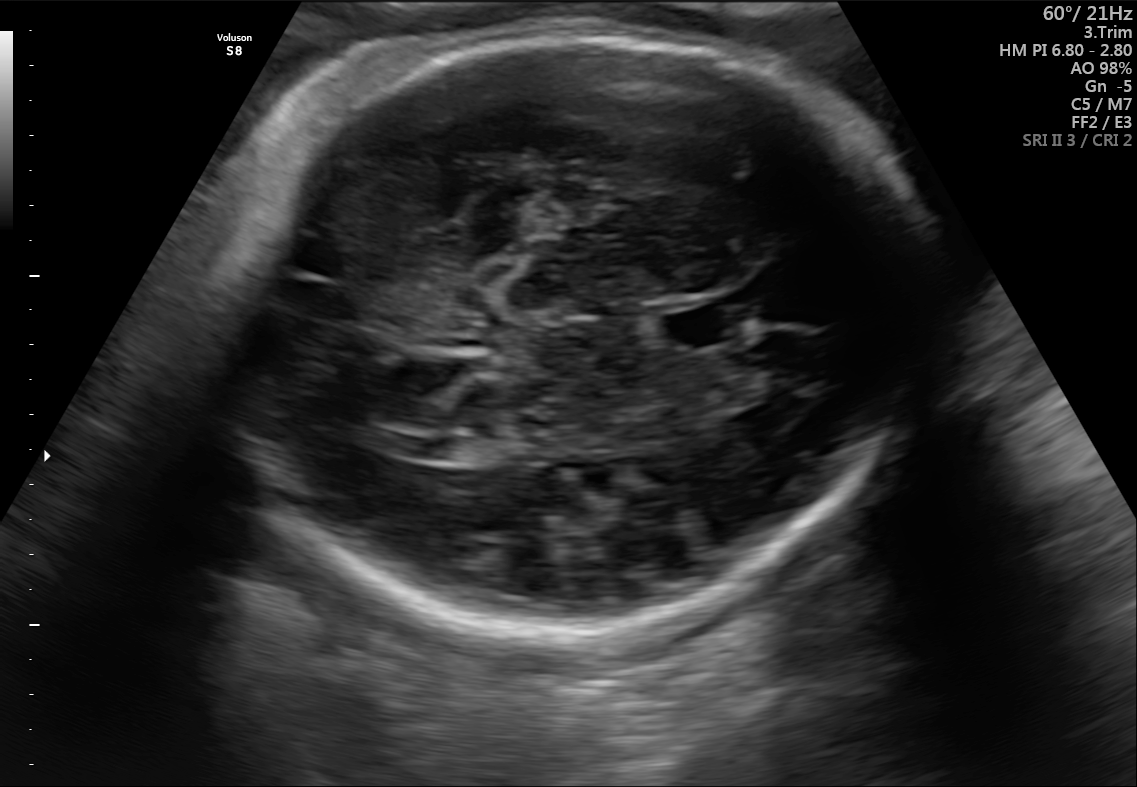
In this fetal brain, trans-thalamic plane, give the bounding box of the cavum septum pellucidum.

[654,294,751,359]